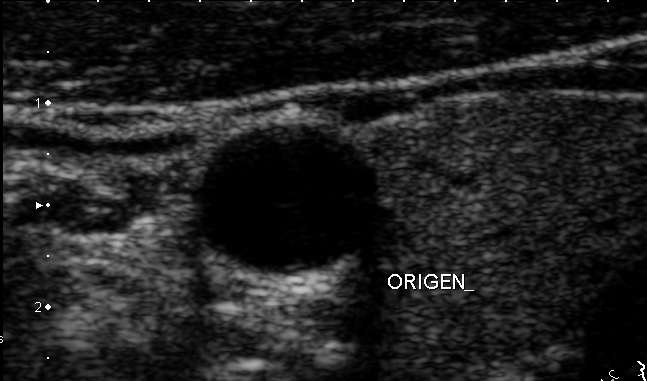
This is a 2D ultrasound frame. Does it show fetal abdomen, fetal brain, fetal femur, fetal thorax, maternal cervix, or other? If it's fetal brain and one of the three standard brain planes (trans-thalamic, trans-cerebellum, trans-ventricular), name which.

Other